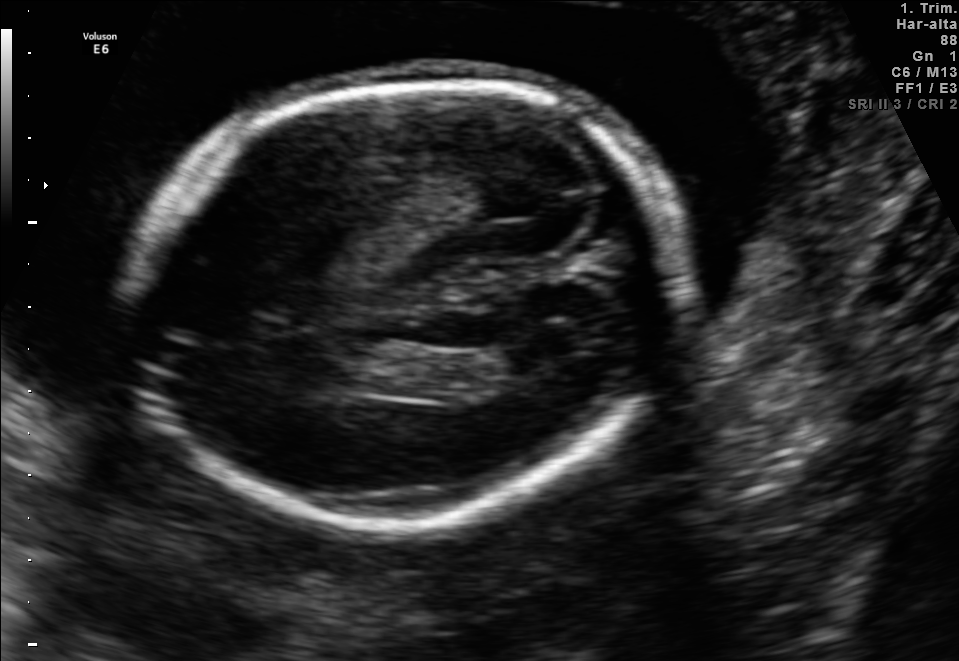
Fetal brain, trans-ventricular plane. Where is the fetal head?

Head bounding box: [121,73,702,532]